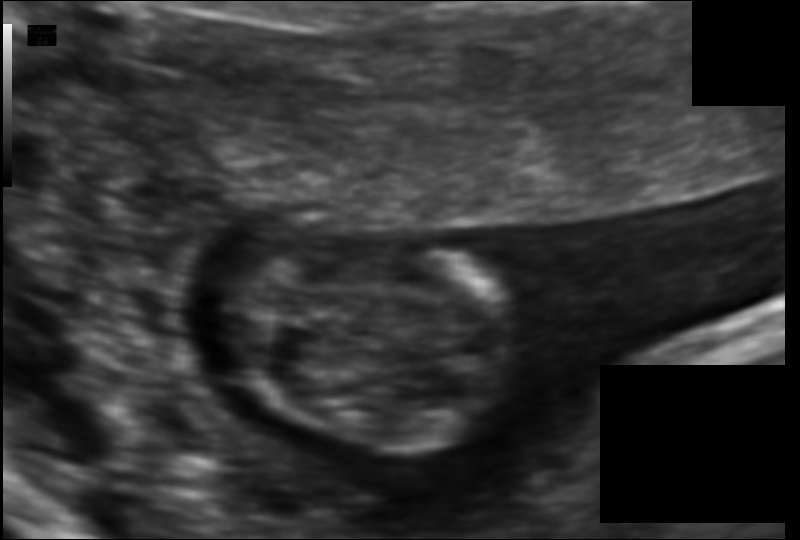
Fetal head ultrasound. Image width: 62.1 mm. Give [x1,y1,x2,y2] bounding boxes for each visible structure among: fetal head, CSP, LV.

Head: [224,243,523,448]